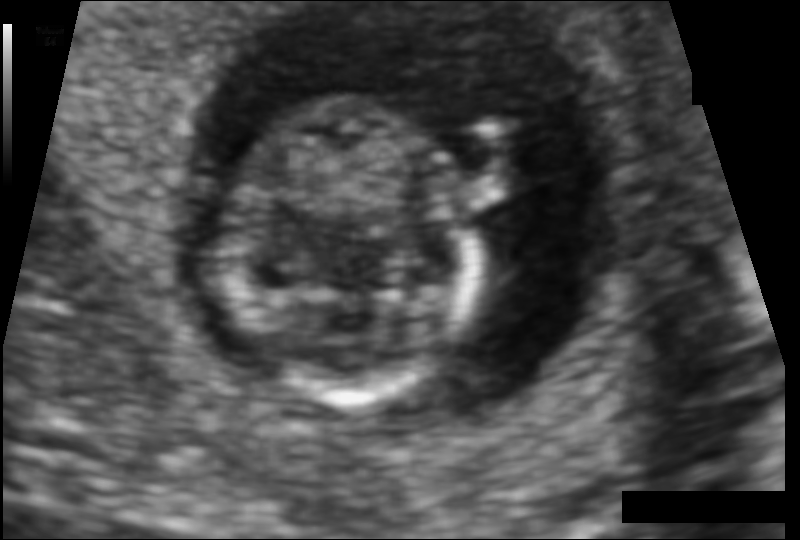
Estimate the fetal head circumference from this 2D ultrasound. Image width: 63.9 mm.

Head circumference: 71.9 mm.